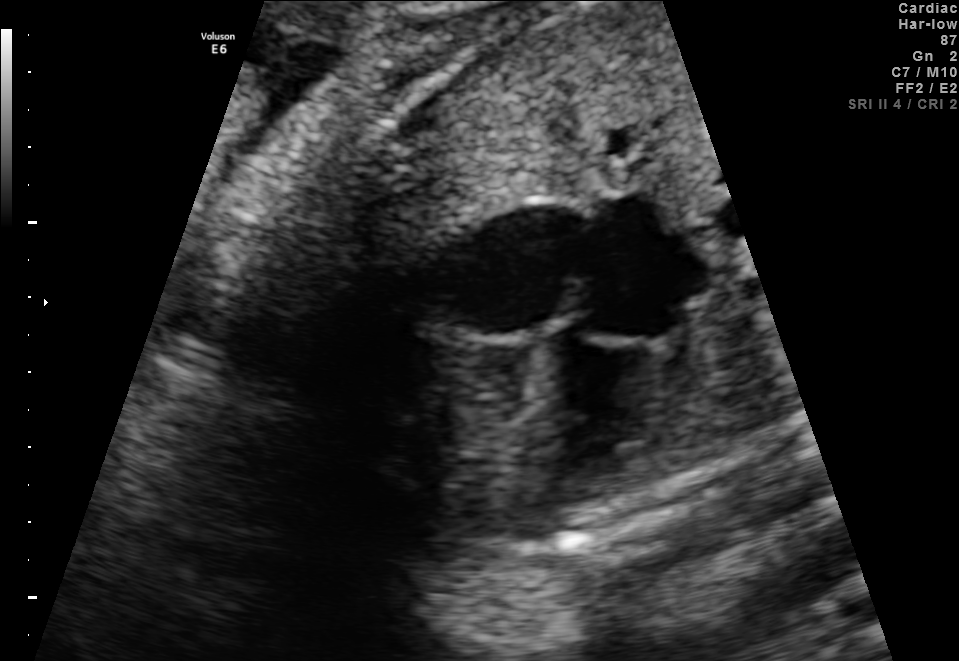
Identify the standard plane in this ultrasound image: fetal abdomen, fetal brain, fetal femur, fetal thorax, maternal cervix, or other. If it's fetal brain and one of the three standard brain planes (trans-thalamic, trans-cerebellum, trans-ventricular), name which.

Fetal thorax